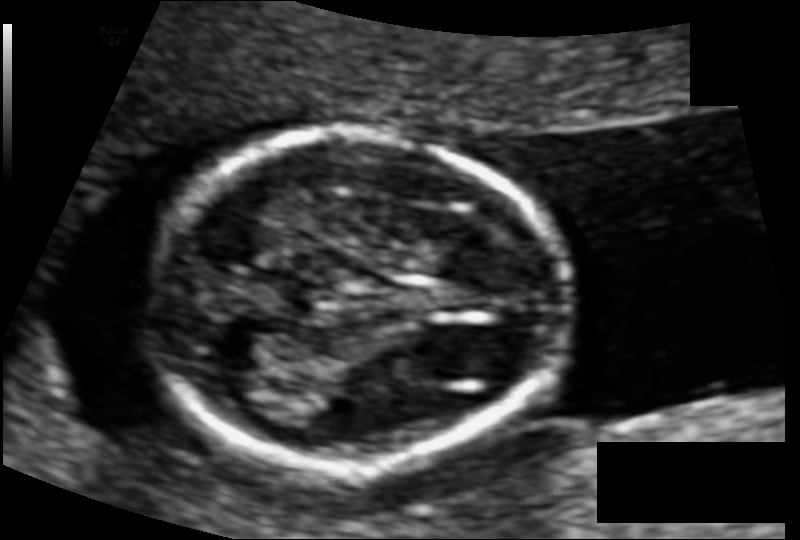
In this fetal head ultrasound, give the bounding box of the fetal head. Image width: 66.8 mm.

[153,133,567,464]